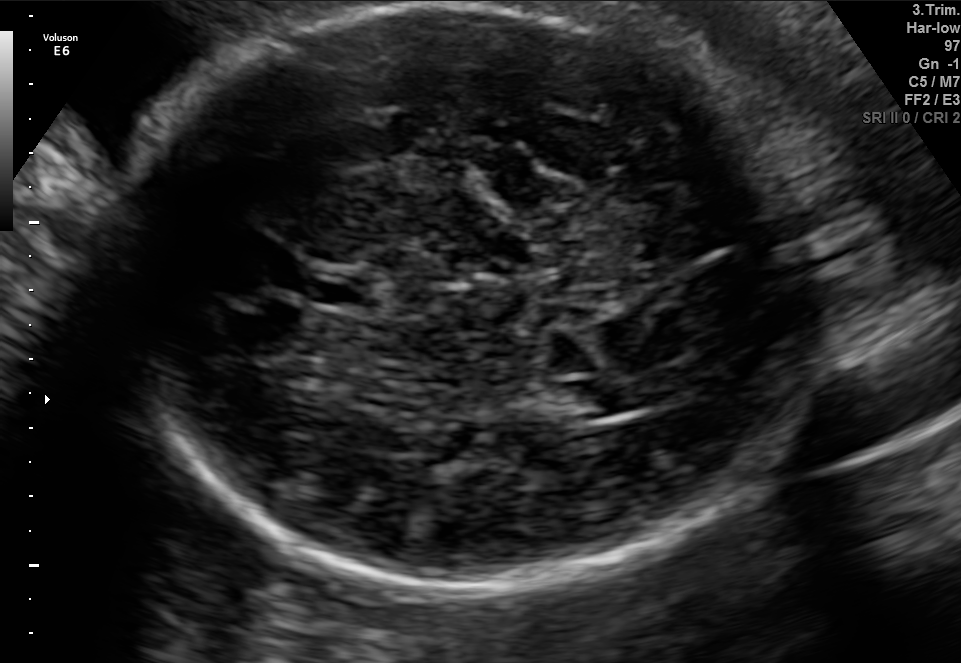
In this fetal brain, trans-ventricular plane, give the bounding box of the cavum septum pellucidum.

[311,270,371,311]